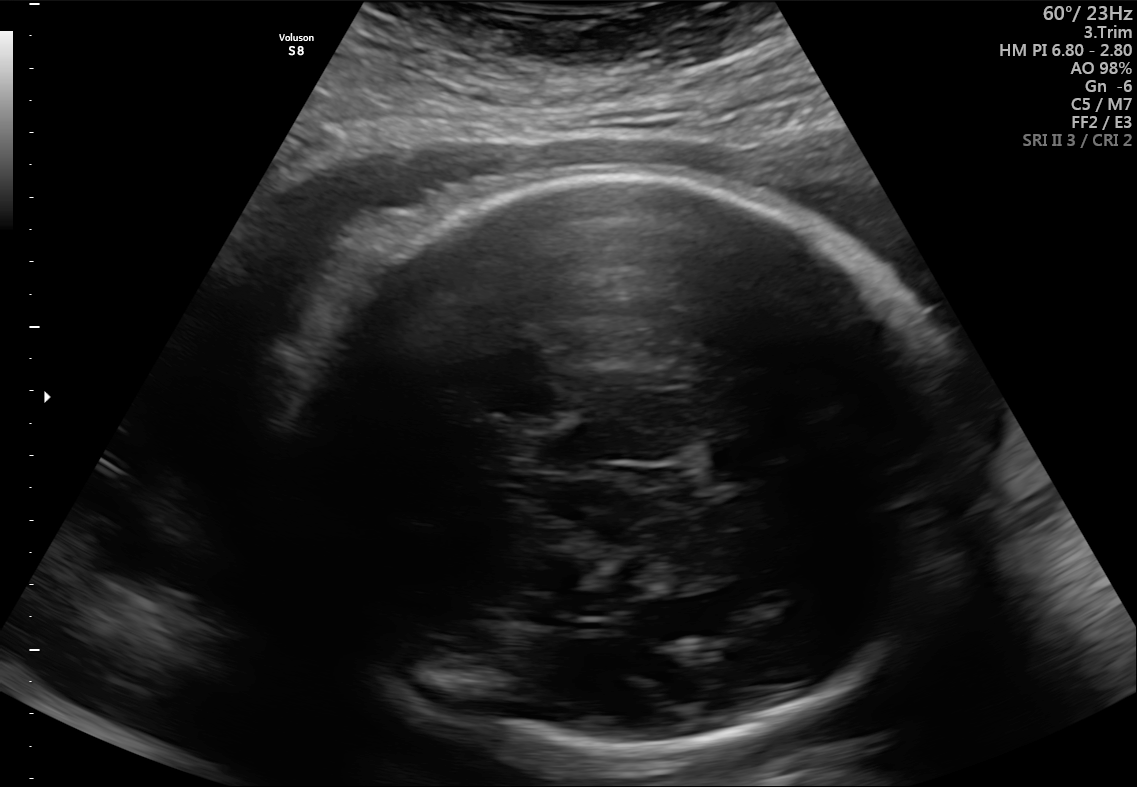
Fetal brain, trans-thalamic plane. Locate the fetal head and, if visible, the cavum septum pellucidum (CSP) and lateral ventricle (LV). Give bounding boxes as [x1,y1,x2,y2].

Head: [299,173,969,757]
CSP: [710,440,777,479]